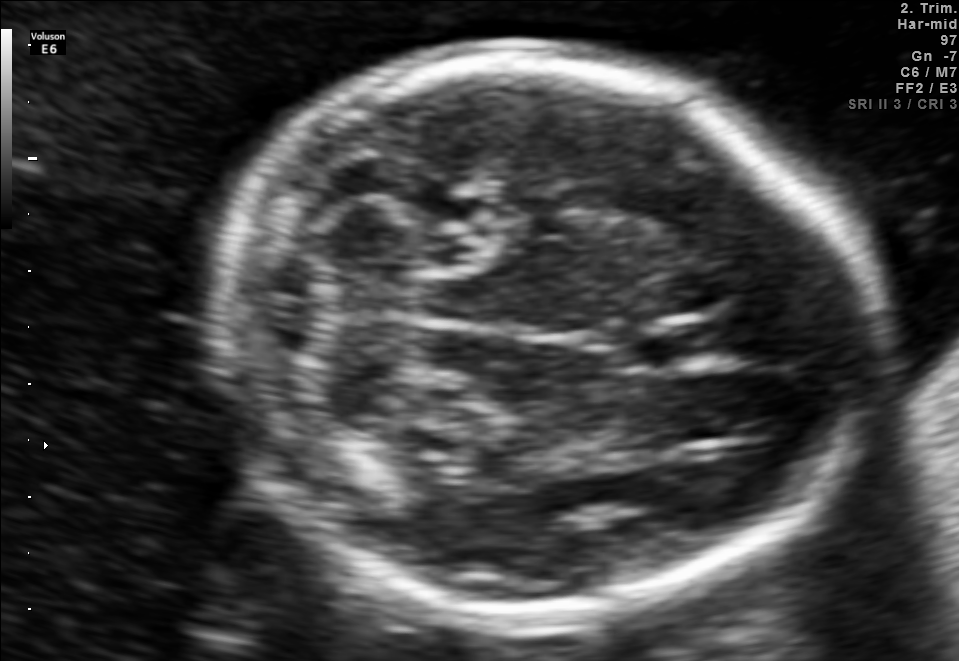
Fetal brain, trans-cerebellum plane. Where is the fetal head?

Head bounding box: [214,59,867,618]